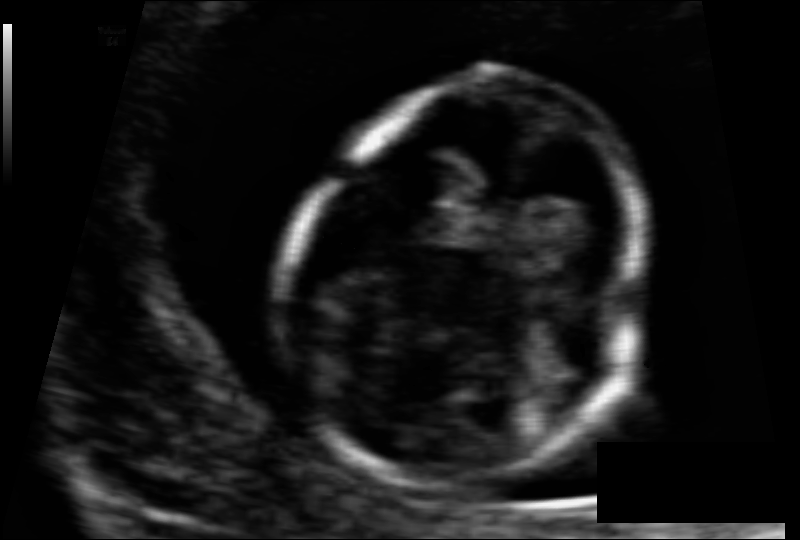
Fetal head ultrasound. Image width: 50.2 mm. Give [x1,y1,x2,y2] bounding boxes for each visible structure among: fetal head, CSP, LV.

Head: [288,77,649,481]